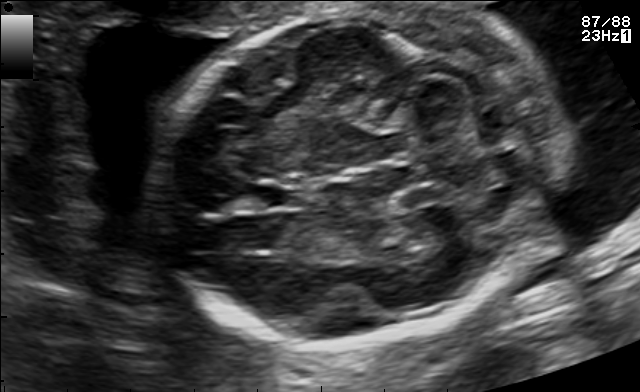
Fetal brain, trans-cerebellum plane. Locate the fetal head.

Head: [153,9,564,345]